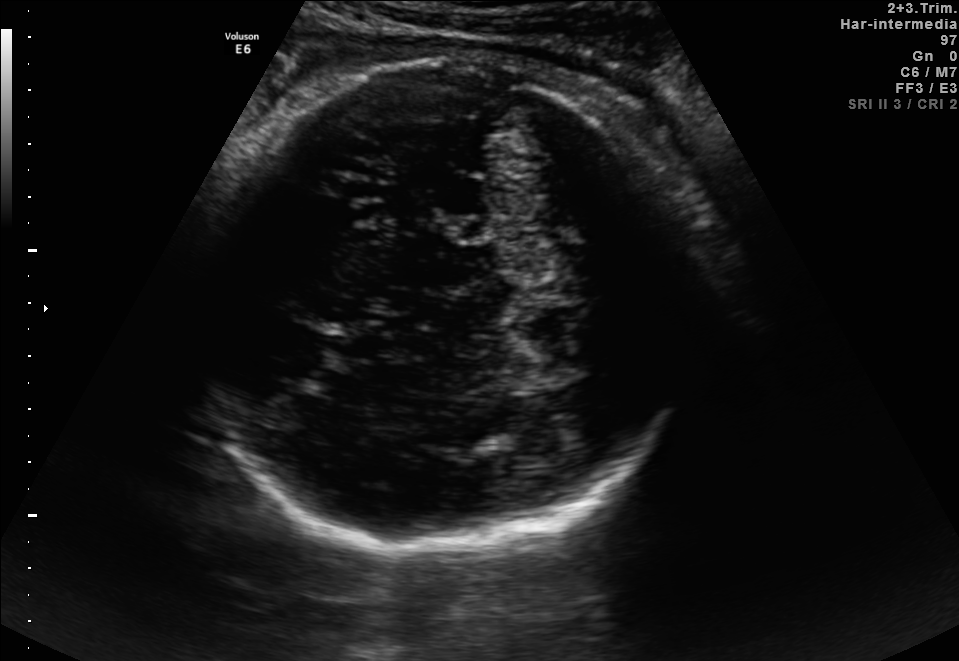
Classify this ultrasound image as one of these — fetal abdomen, fetal brain, fetal femur, fetal thorax, maternal cervix, or other. If it's fetal brain and one of the three standard brain planes (trans-thalamic, trans-cerebellum, trans-ventricular), name which.

Fetal brain (trans-thalamic plane)